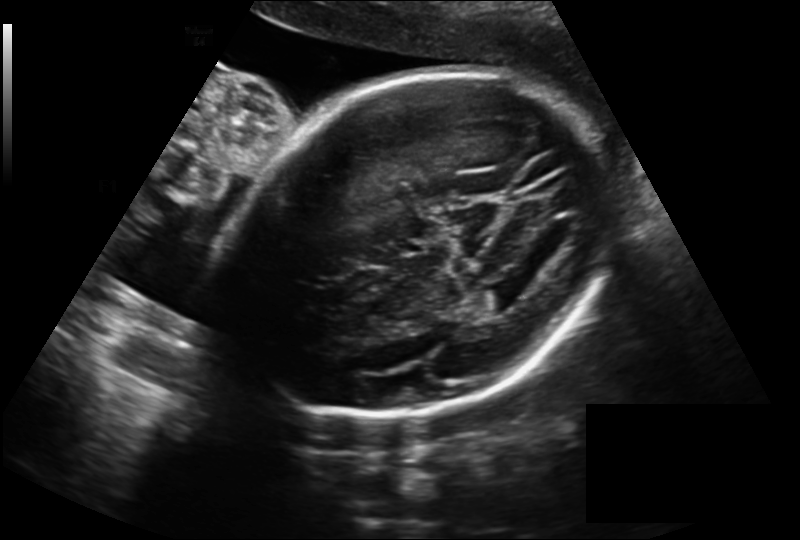
Fetal head ultrasound. Image width: 179.9 mm. Give [x1,y1,x2,y2] bounding boxes for each visible structure among: fetal head, CSP, LV.

Head: [227,74,613,419]
Lateral ventricle: [475,270,531,318]